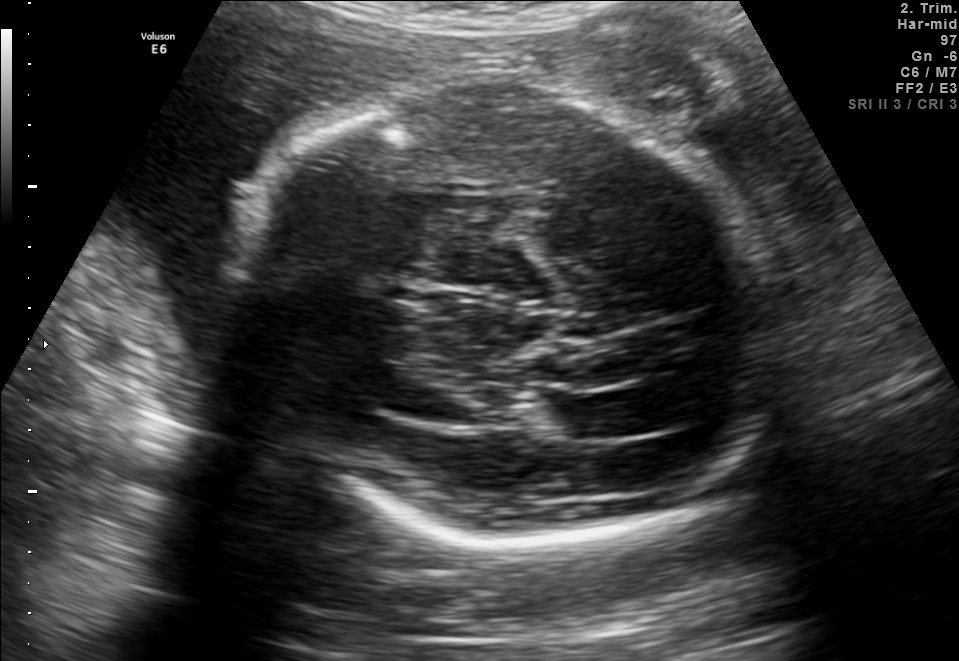
In this fetal brain, trans-thalamic plane, give bounding boxes for the head outline, cavum septum pellucidum (CSP), and lateral ventricle (LV), where visible.

Head: [221,83,786,546]
Lateral ventricle: [542,393,632,441]